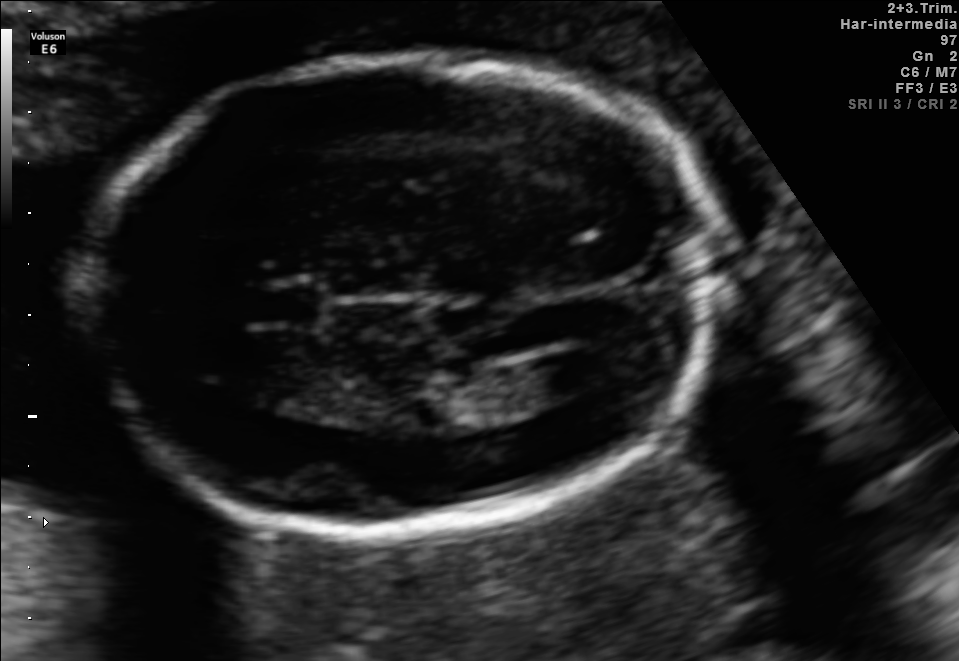
Fetal brain, trans-ventricular plane. Where is the fetal head?

Head bounding box: [67,49,742,548]